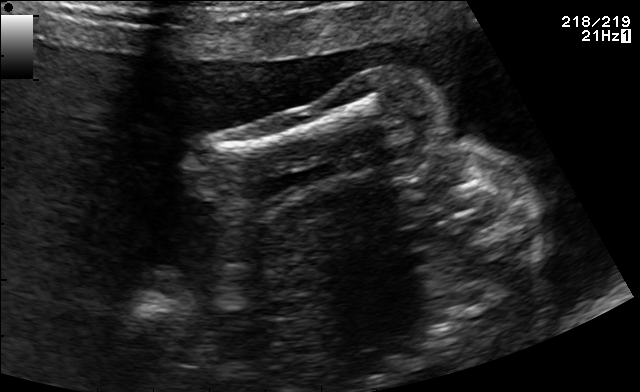
Classify this ultrasound image as one of these — fetal abdomen, fetal brain, fetal femur, fetal thorax, maternal cervix, or other. If it's fetal brain and one of the three standard brain planes (trans-thalamic, trans-cerebellum, trans-ventricular), name which.

Other